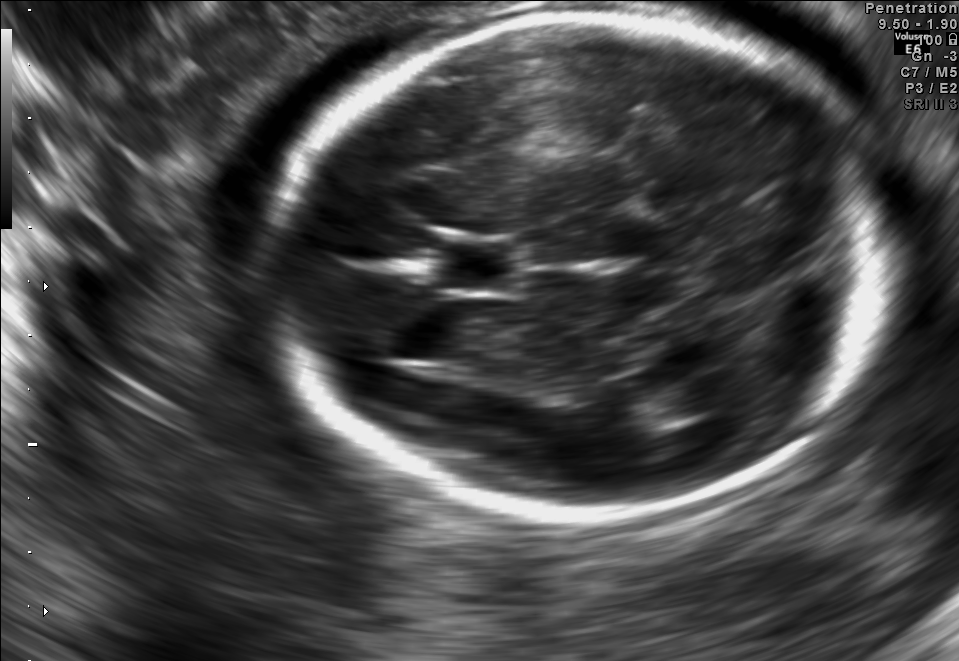
In this fetal brain, trans-thalamic plane, give the bounding box of the cavum septum pellucidum.

[440,244,514,287]